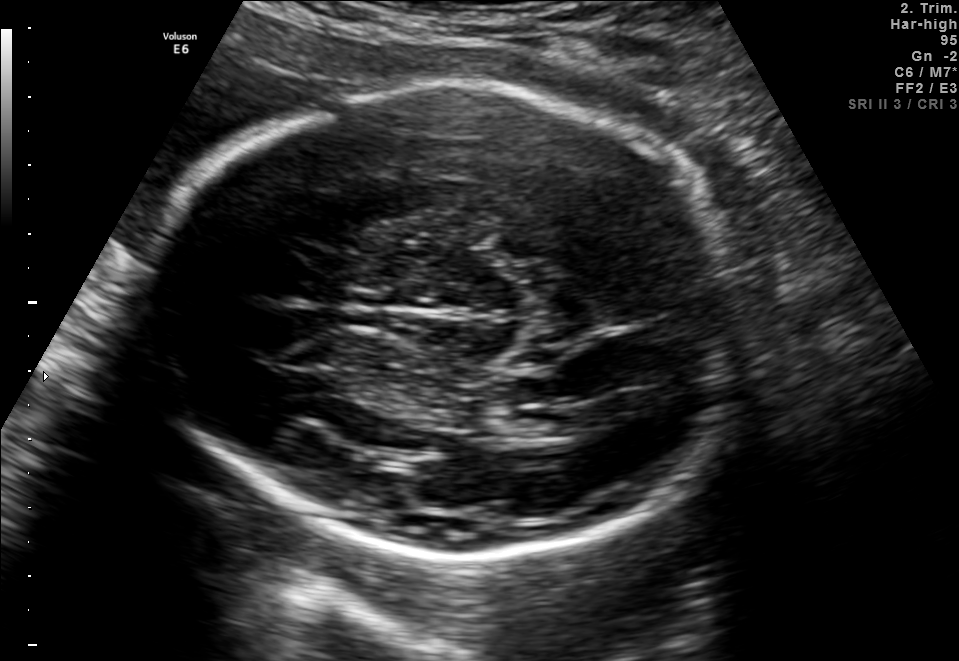
In this fetal brain, trans-thalamic plane, give bounding boxes for the head outline, cavum septum pellucidum (CSP), and lateral ventricle (LV), where visible.

Head: [155,85,752,552]
Lateral ventricle: [509,404,587,442]